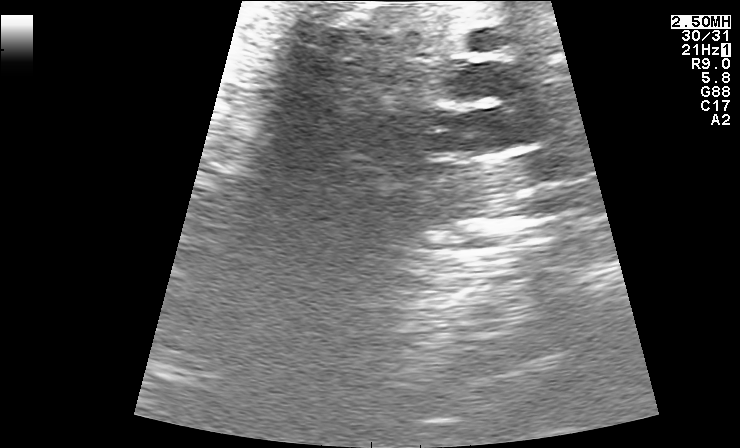
Classify this ultrasound image as one of these — fetal abdomen, fetal brain, fetal femur, fetal thorax, maternal cervix, or other. If it's fetal brain and one of the three standard brain planes (trans-thalamic, trans-cerebellum, trans-ventricular), name which.

Other